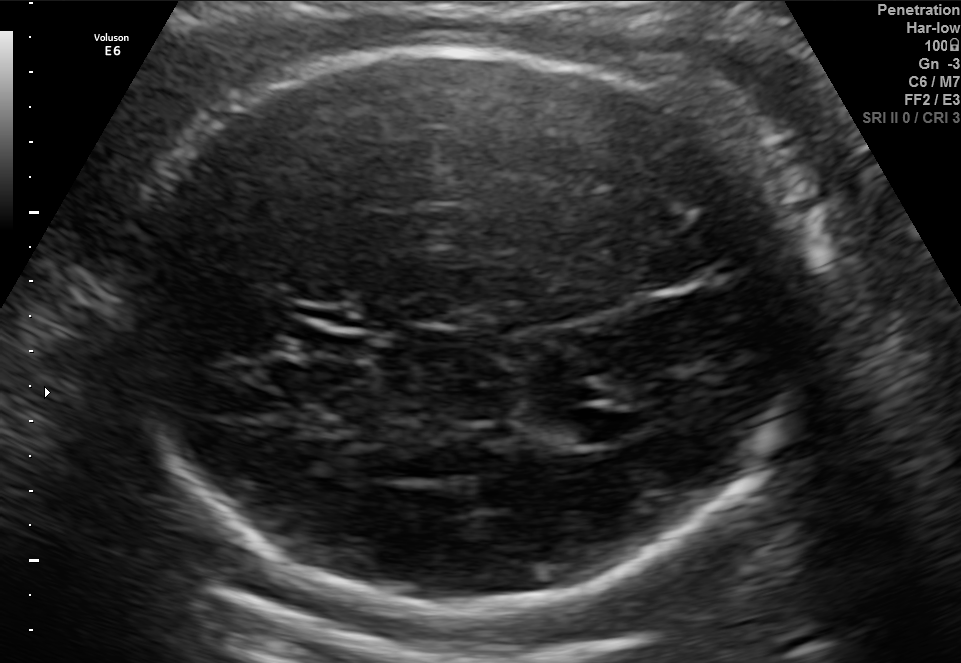
Fetal brain, trans-ventricular plane. Locate the fetal head.

Head: [101,38,832,615]